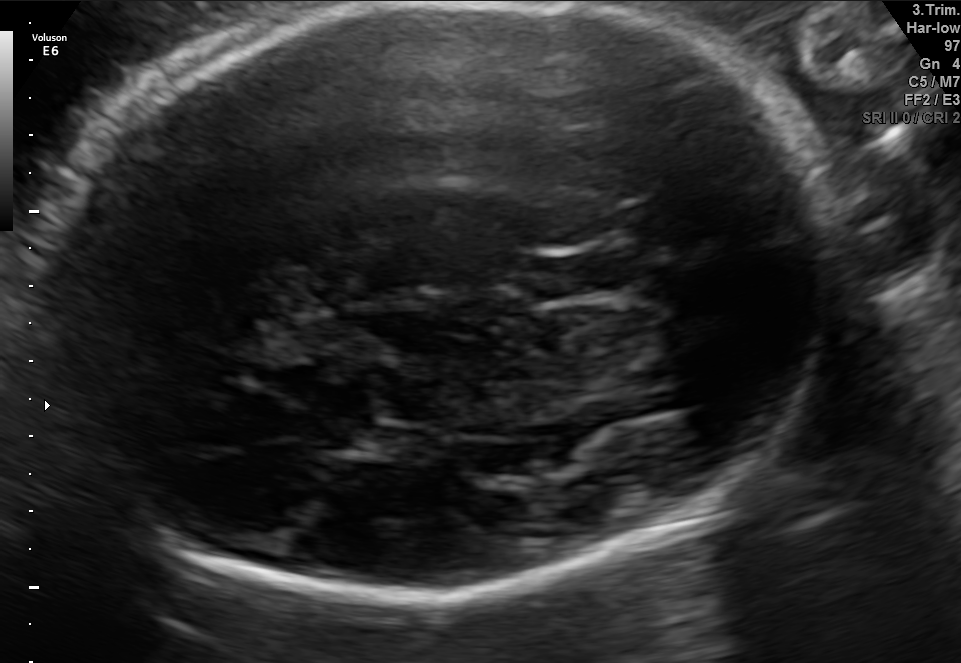
This is a 2D ultrasound frame. Does it show fetal abdomen, fetal brain, fetal femur, fetal thorax, maternal cervix, or other? If it's fetal brain and one of the three standard brain planes (trans-thalamic, trans-cerebellum, trans-ventricular), name which.

Fetal brain (trans-thalamic plane)